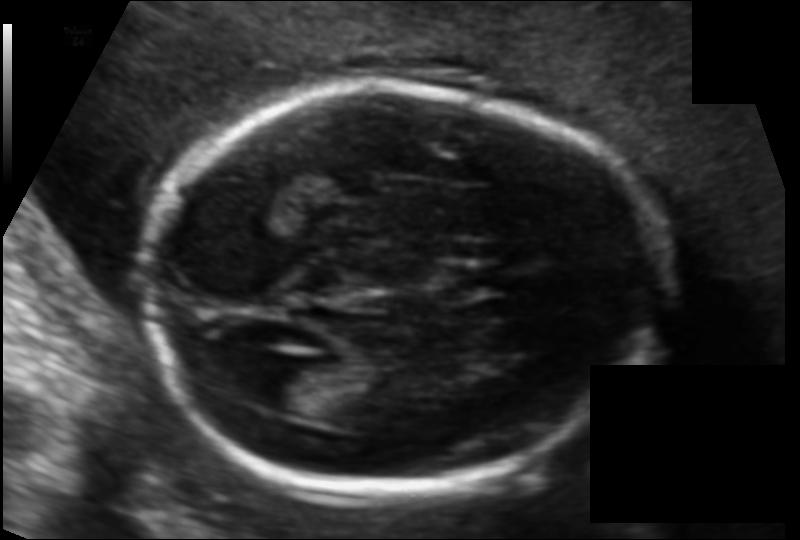
Fetal head ultrasound. Image width: 88.8 mm. Locate the cavum septum pellucidum.

CSP: [445,260,513,299]